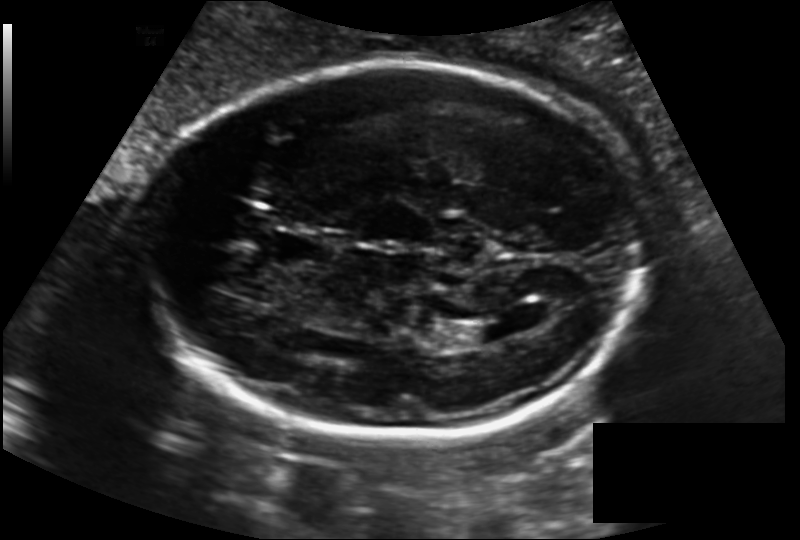
Fetal head ultrasound. Image width: 130.6 mm. Locate the fetal head and, if visible, the cavum septum pellucidum (CSP) and lateral ventricle (LV). Give bounding boxes as [x1,y1,x2,y2].

Head: [144,63,641,443]
CSP: [271,226,335,270]
Lateral ventricle: [459,318,510,348]